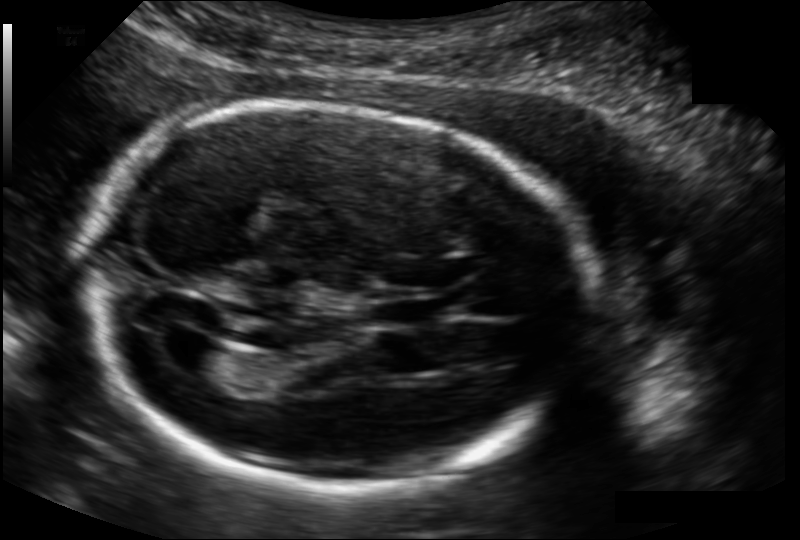
In this fetal head ultrasound, give the bounding box of the cavum septum pellucidum. Image width: 107.6 mm.

[367,295,440,329]